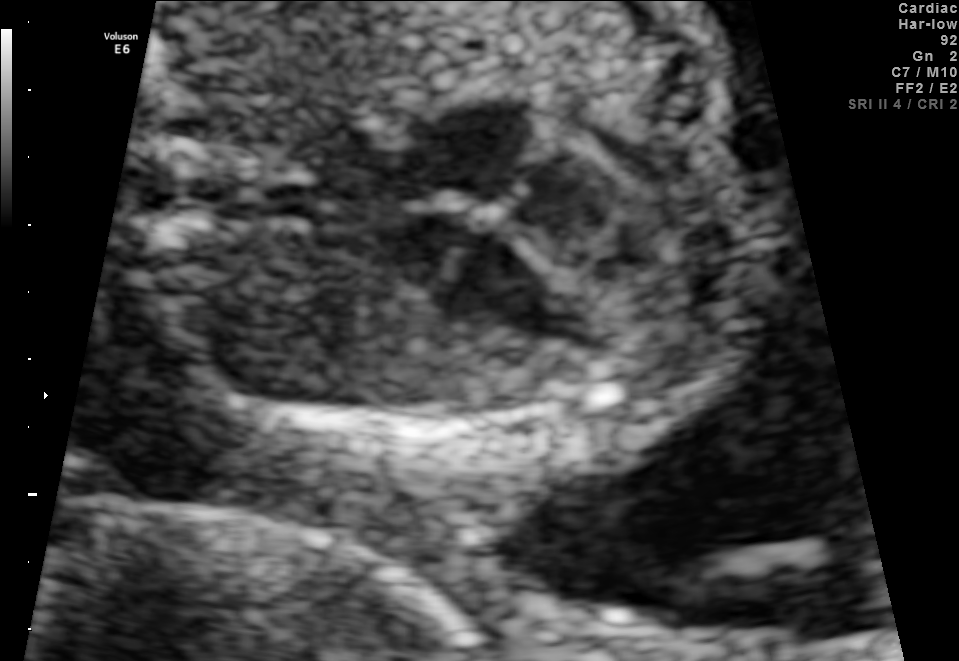
Which standard ultrasound plane is shown: fetal abdomen, fetal brain, fetal femur, fetal thorax, maternal cervix, or other? If it's fetal brain and one of the three standard brain planes (trans-thalamic, trans-cerebellum, trans-ventricular), name which.

Fetal thorax